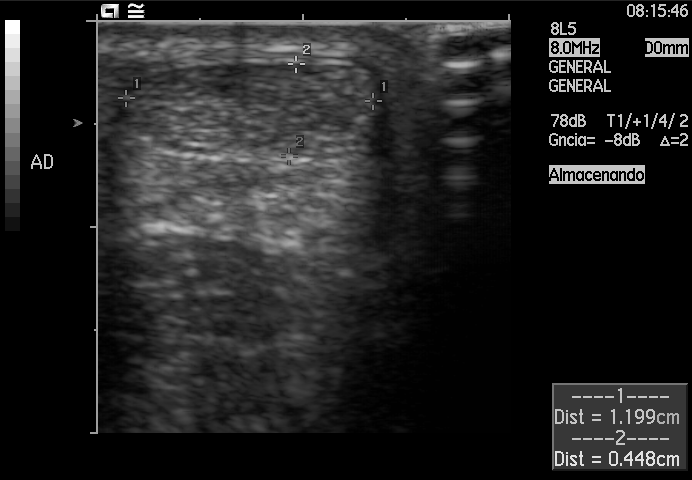
Which standard ultrasound plane is shown: fetal abdomen, fetal brain, fetal femur, fetal thorax, maternal cervix, or other? If it's fetal brain and one of the three standard brain planes (trans-thalamic, trans-cerebellum, trans-ventricular), name which.

Other